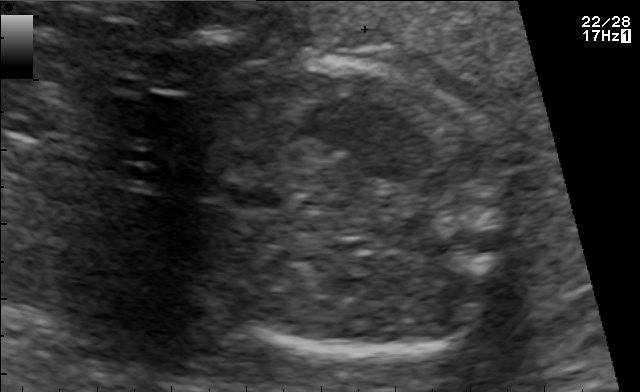
Classify this ultrasound image as one of these — fetal abdomen, fetal brain, fetal femur, fetal thorax, maternal cervix, or other. If it's fetal brain and one of the three standard brain planes (trans-thalamic, trans-cerebellum, trans-ventricular), name which.

Fetal abdomen